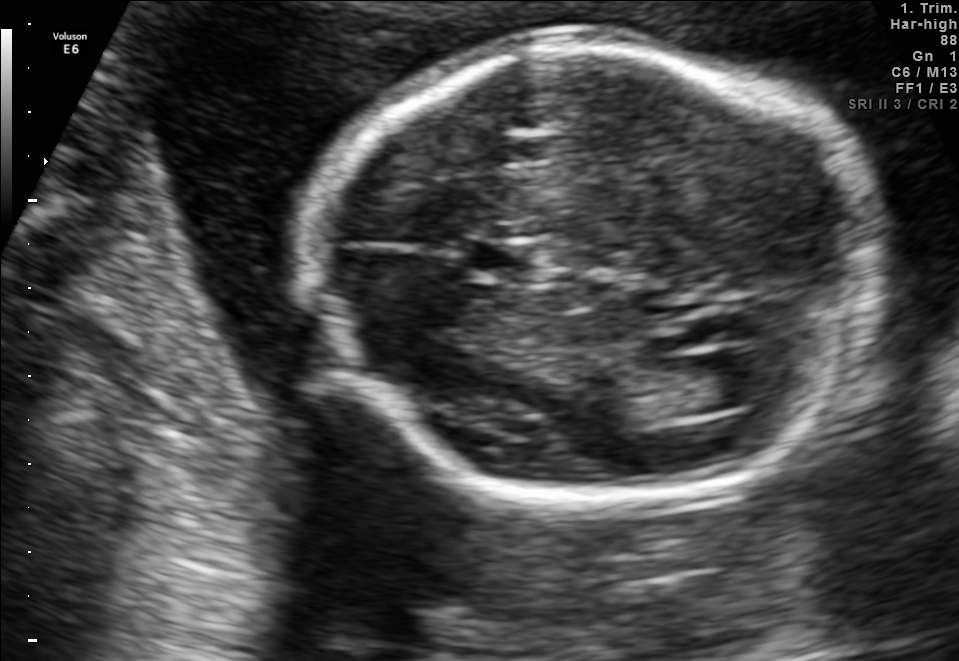
Which standard ultrasound plane is shown: fetal abdomen, fetal brain, fetal femur, fetal thorax, maternal cervix, or other? If it's fetal brain and one of the three standard brain planes (trans-thalamic, trans-cerebellum, trans-ventricular), name which.

Fetal brain (trans-ventricular plane)